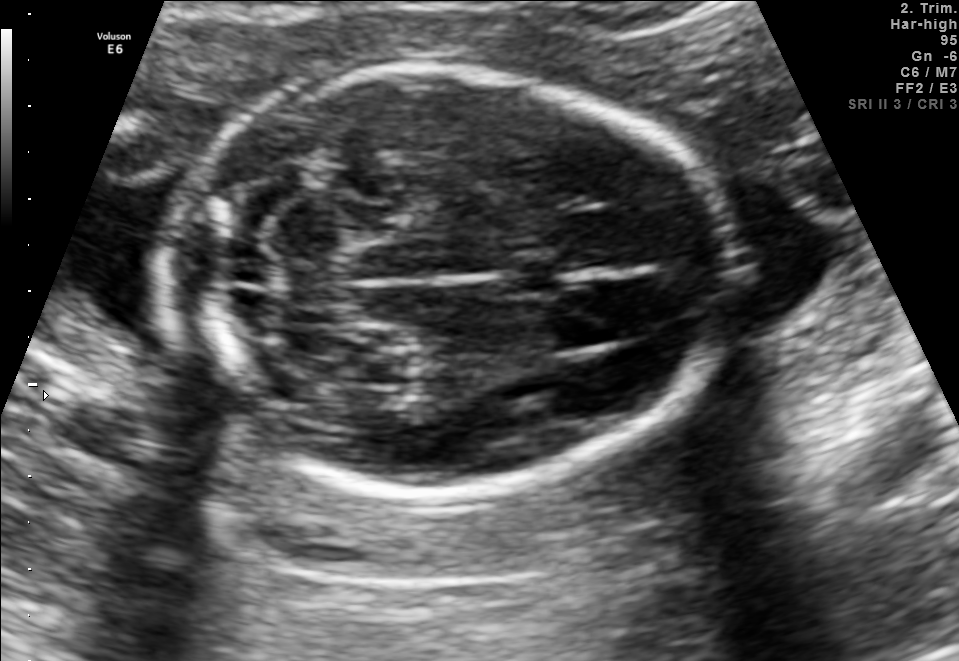
Fetal brain, trans-cerebellum plane. Locate the cavum septum pellucidum.

CSP: [496,255,565,298]